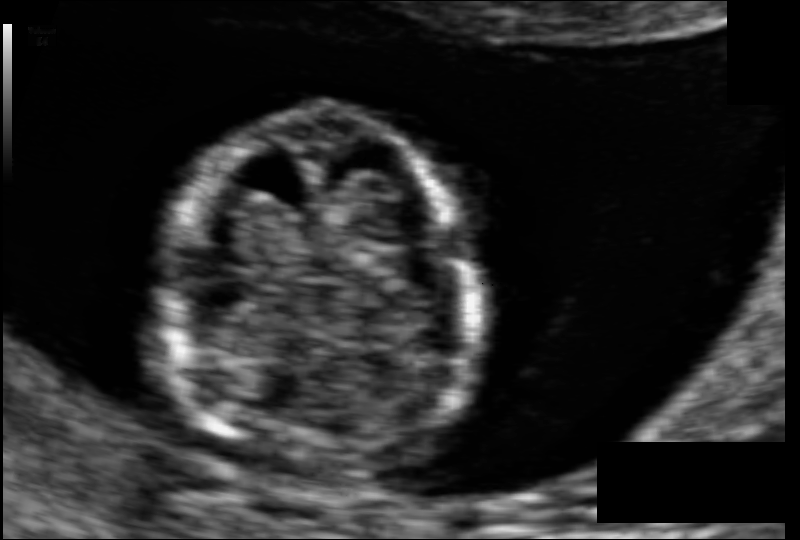
In this fetal head ultrasound, give the bounding box of the fetal head. Image width: 54.8 mm.

[166,113,481,484]